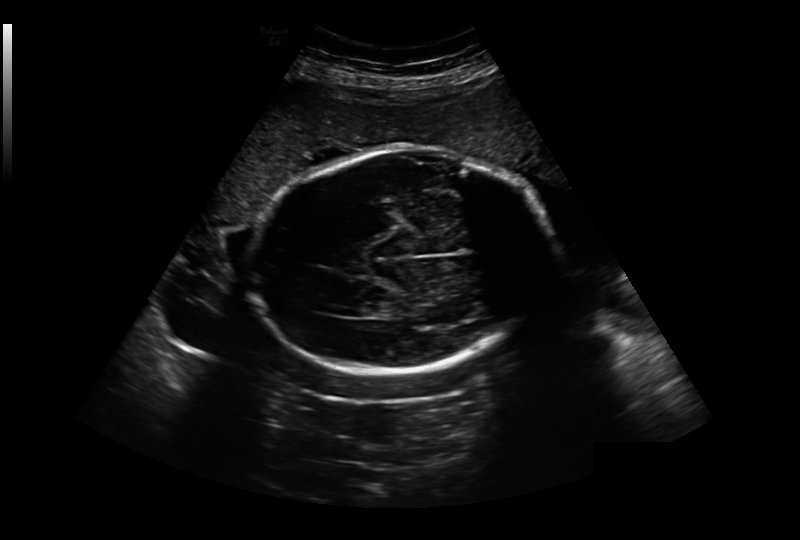
Measure the fetal head circumference shown in this ultrasound image. Image width: 278.8 mm.

Head circumference: 291.3 mm.